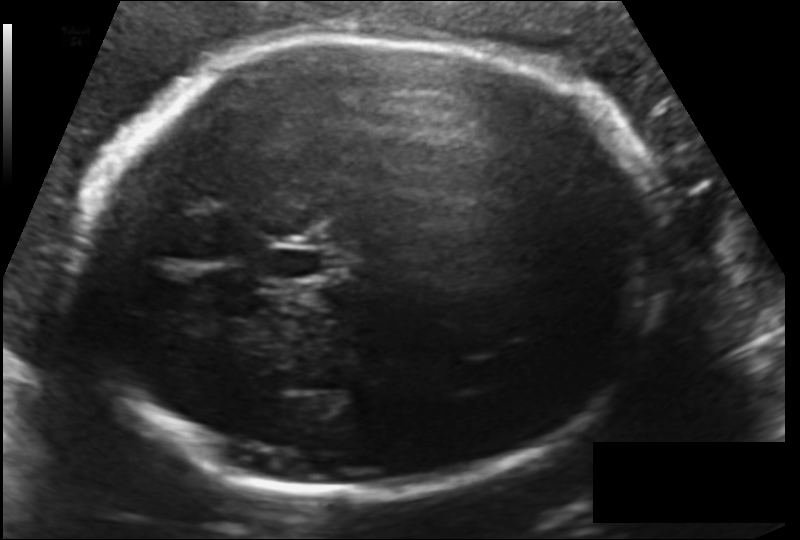
What is the fetal head circumference? Image width is 122.1 mm.

255.8 mm